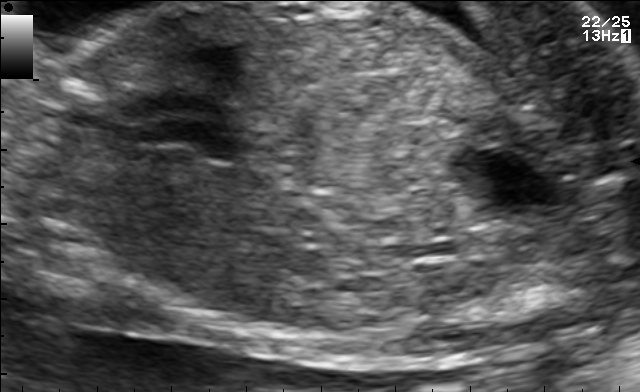
Which standard ultrasound plane is shown: fetal abdomen, fetal brain, fetal femur, fetal thorax, maternal cervix, or other? If it's fetal brain and one of the three standard brain planes (trans-thalamic, trans-cerebellum, trans-ventricular), name which.

Other